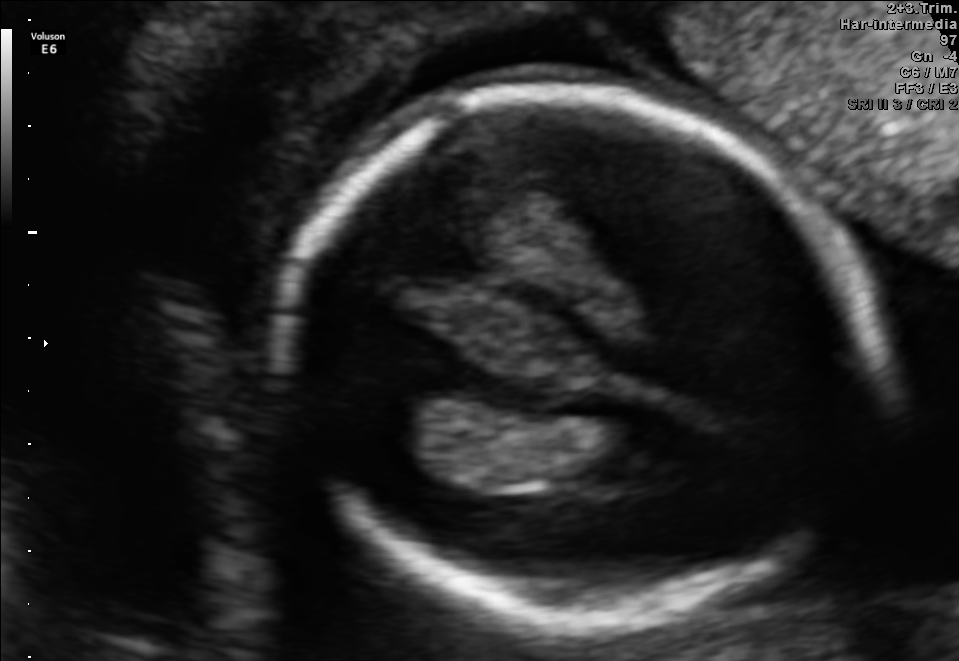
Which standard ultrasound plane is shown: fetal abdomen, fetal brain, fetal femur, fetal thorax, maternal cervix, or other? If it's fetal brain and one of the three standard brain planes (trans-thalamic, trans-cerebellum, trans-ventricular), name which.

Fetal brain